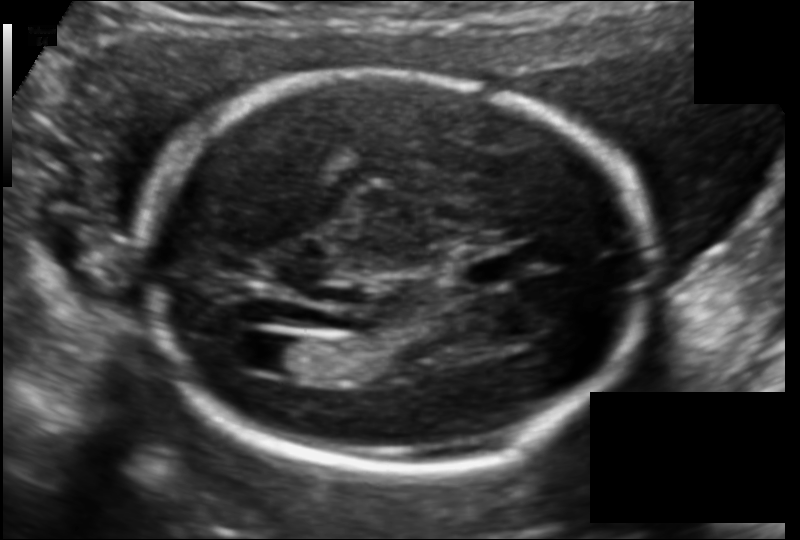
Fetal head ultrasound. Image width: 97.5 mm. Locate the cavum septum pellucidum.

CSP: [458,247,521,296]